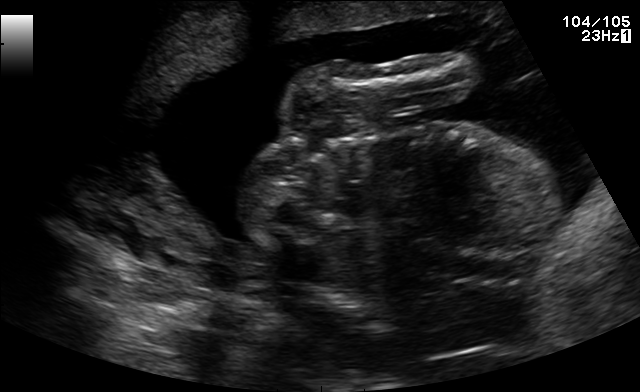
Classify this ultrasound image as one of these — fetal abdomen, fetal brain, fetal femur, fetal thorax, maternal cervix, or other. If it's fetal brain and one of the three standard brain planes (trans-thalamic, trans-cerebellum, trans-ventricular), name which.

Other